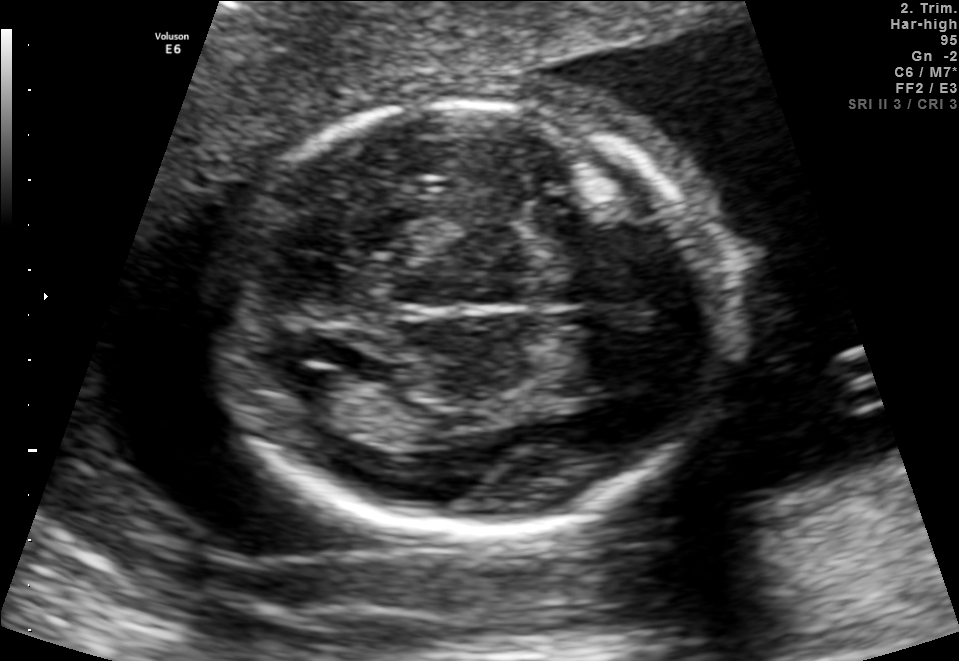
Fetal brain, trans-ventricular plane. Locate the fetal head and, if visible, the cavum septum pellucidum (CSP) and lateral ventricle (LV). Give bounding boxes as [x1,y1,x2,y2].

Head: [203,92,726,543]